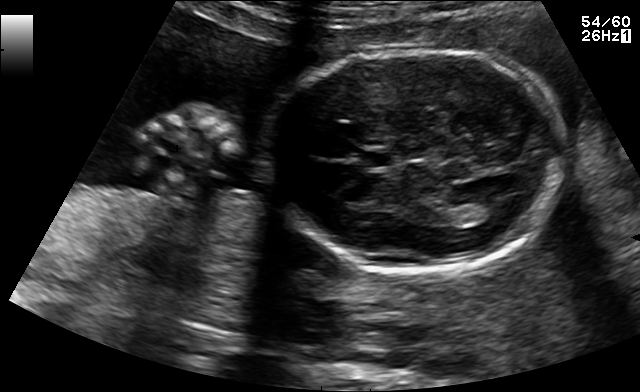
In this fetal brain, trans-thalamic plane, give the bounding box of the fetal head.

[264,50,565,270]